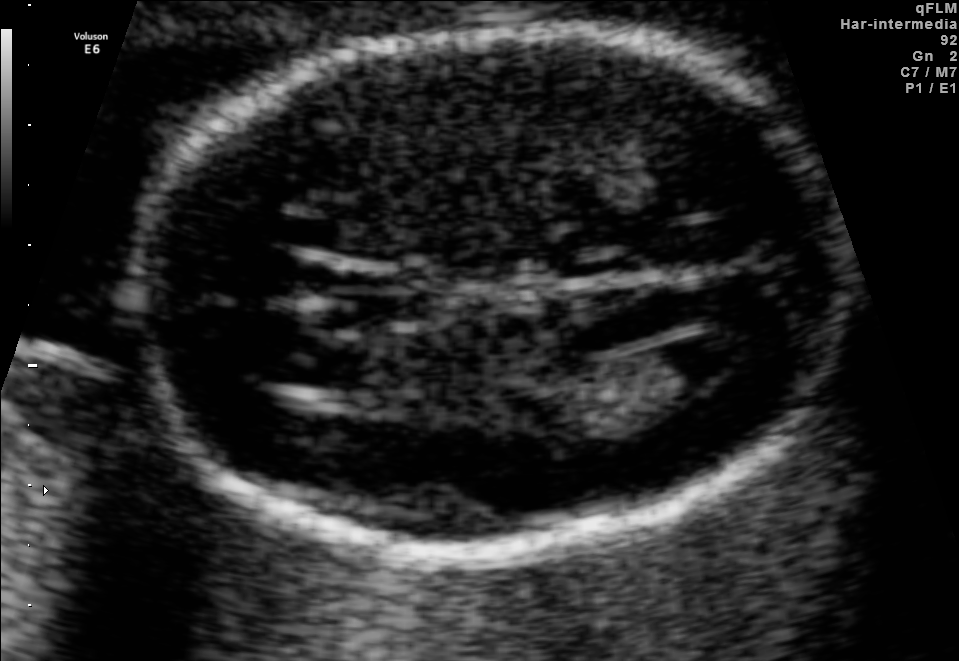
Fetal brain, trans-ventricular plane. Locate the lateral ventricle.

Lateral ventricle: [643,323,755,406]